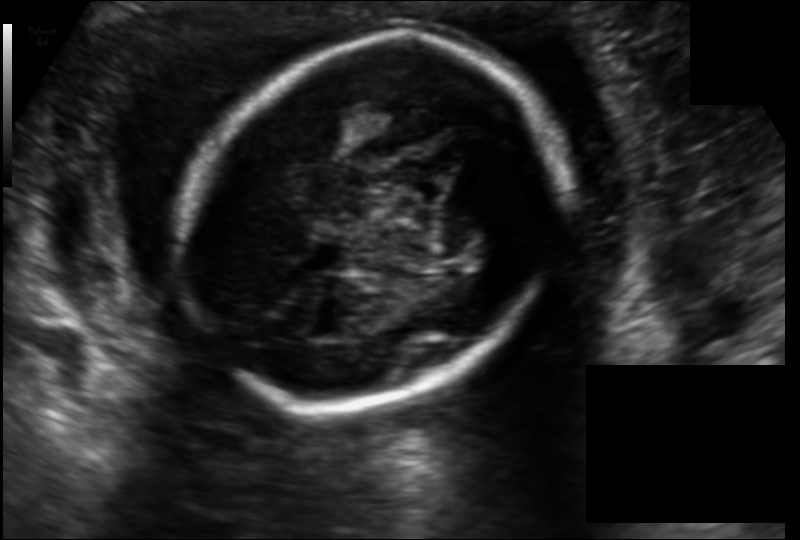
Estimate the fetal head circumference from this 2D ultrasound. Image width: 112.8 mm.

Head circumference: 171.0 mm.